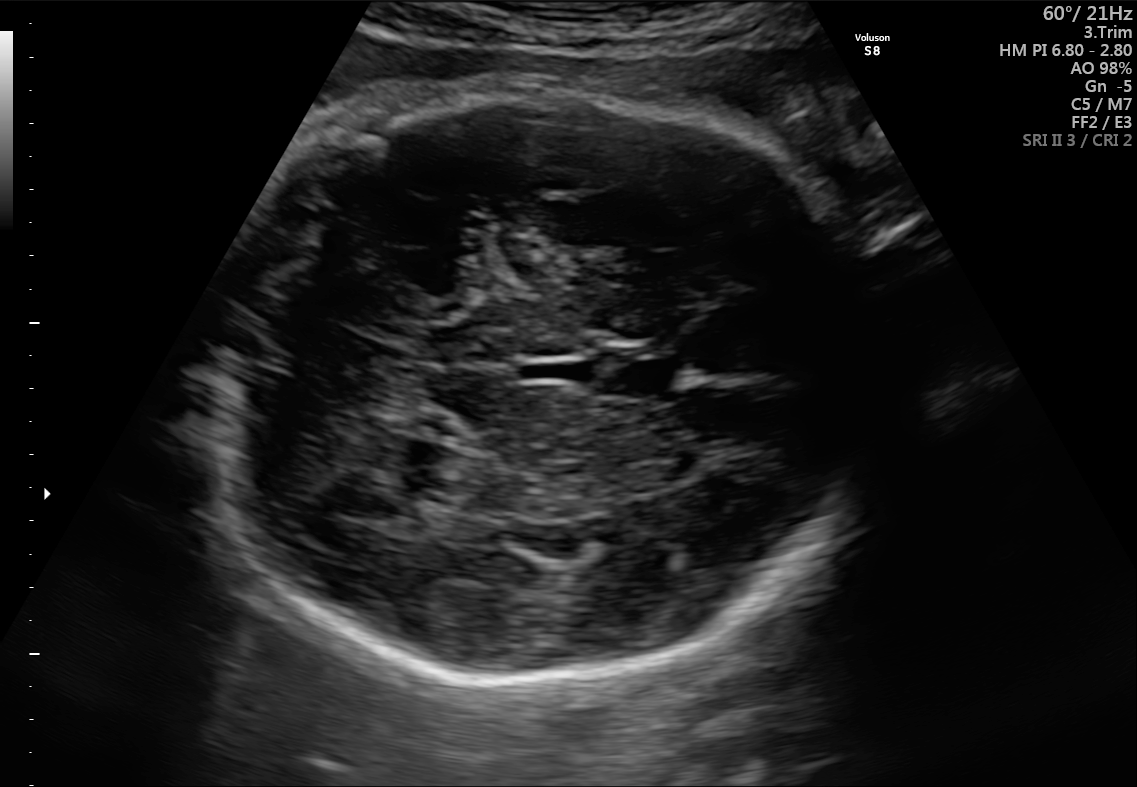
Fetal brain, trans-cerebellum plane. Give [x1,y1,x2,y2] bounding boxes for each visible structure among: fetal head, CSP, LV.

Head: [207,89,877,681]
CSP: [601,340,684,401]